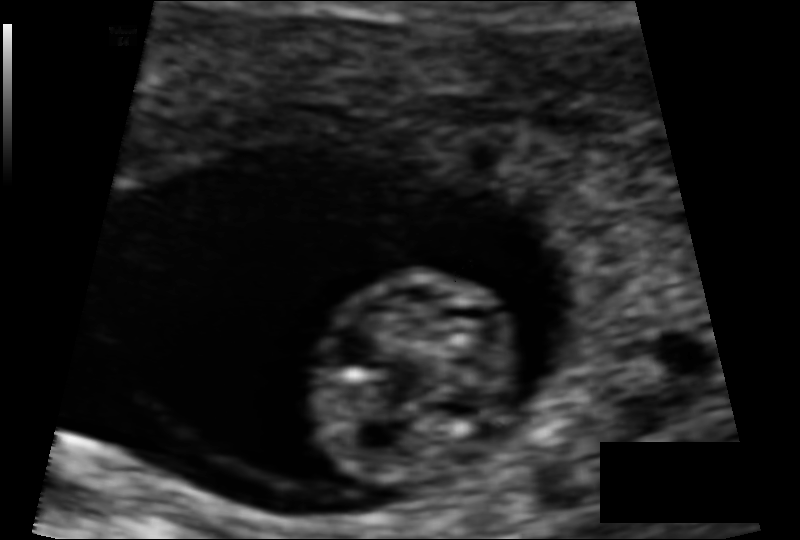
Fetal head ultrasound. Image width: 55.3 mm. Give [x1,y1,x2,y2] bounding boxes for each visible structure among: fetal head, CSP, LV.

Head: [310,269,523,485]